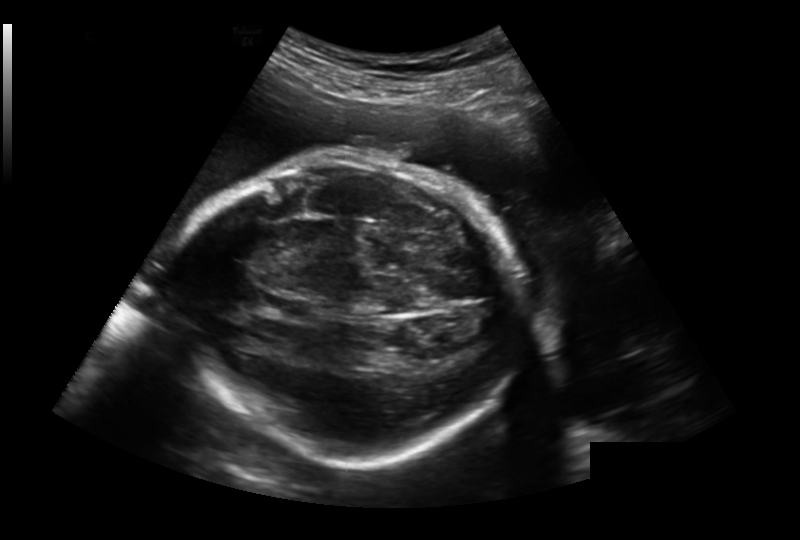
Fetal head ultrasound. Image width: 206.8 mm. Locate the fetal head and, if visible, the cavum septum pellucidum (CSP) and lateral ventricle (LV). Give bounding boxes as [x1,y1,x2,y2].

Head: [176,158,519,460]